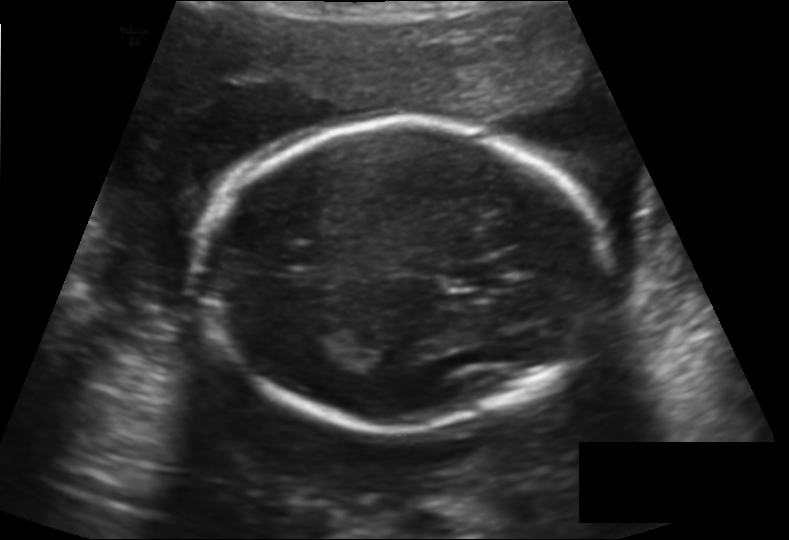
In this fetal head ultrasound, give bounding boxes for the head outline, cavum septum pellucidum (CSP), and lateral ventricle (LV), where visible. Image width: 124.3 mm.

Head: [207,119,601,431]
CSP: [443,255,508,292]